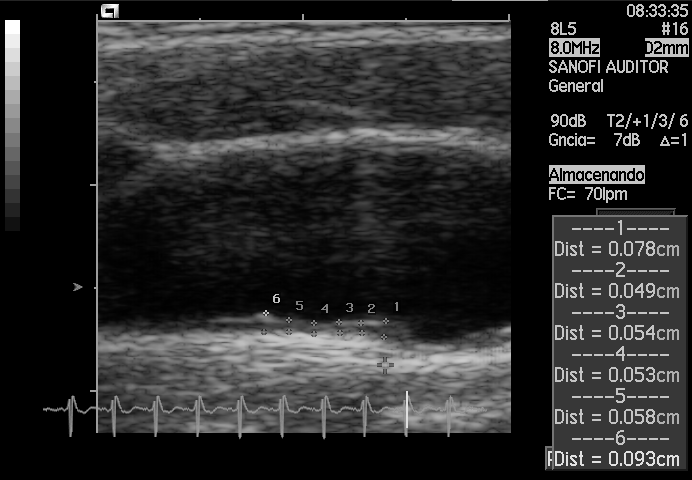
Which standard ultrasound plane is shown: fetal abdomen, fetal brain, fetal femur, fetal thorax, maternal cervix, or other? If it's fetal brain and one of the three standard brain planes (trans-thalamic, trans-cerebellum, trans-ventricular), name which.

Other